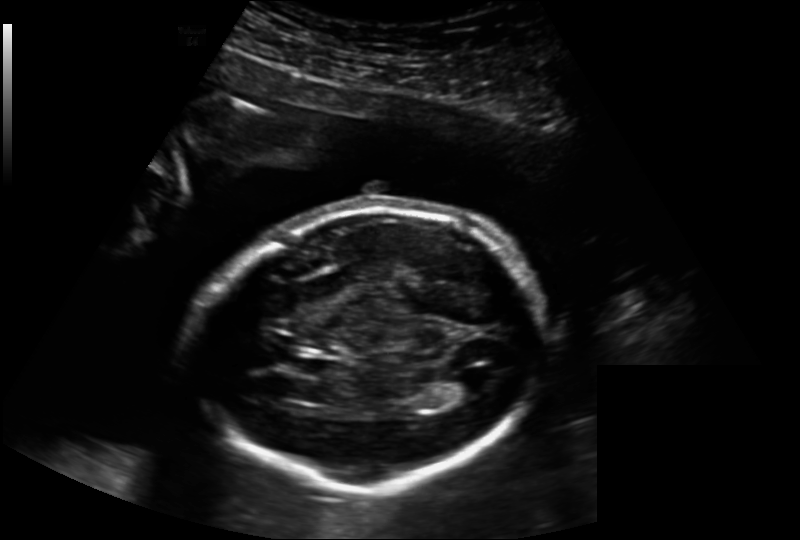
Fetal head ultrasound. Image width: 161.7 mm. Locate the fetal head and, if visible, the cavum septum pellucidum (CSP) and lateral ventricle (LV). Give bounding boxes as [x1,y1,x2,y2].

Head: [194,208,543,486]
CSP: [286,351,333,380]
Lateral ventricle: [445,367,490,404]